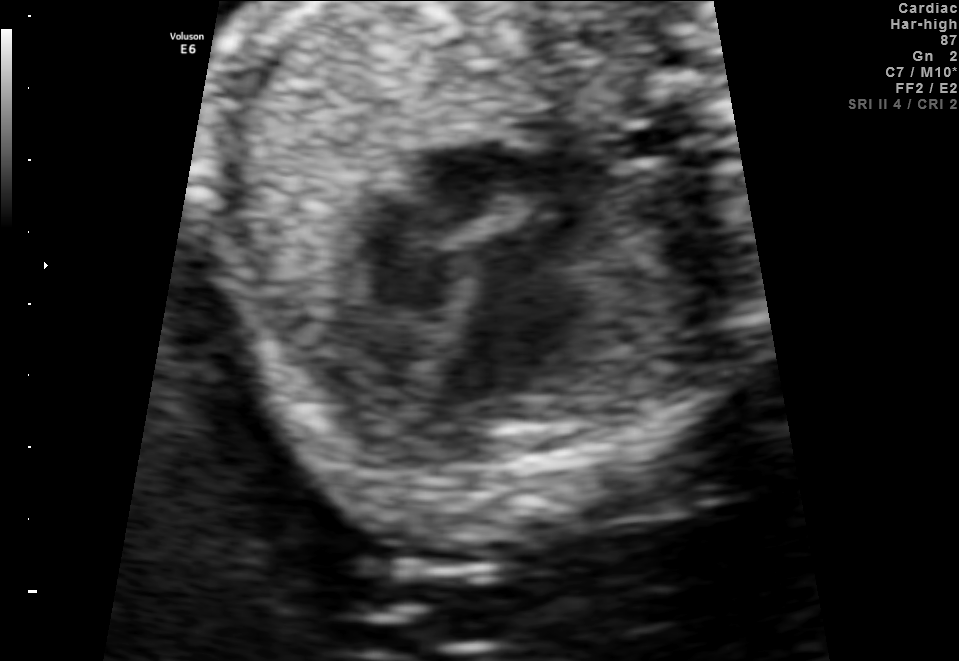
Classify this ultrasound image as one of these — fetal abdomen, fetal brain, fetal femur, fetal thorax, maternal cervix, or other. If it's fetal brain and one of the three standard brain planes (trans-thalamic, trans-cerebellum, trans-ventricular), name which.

Fetal thorax